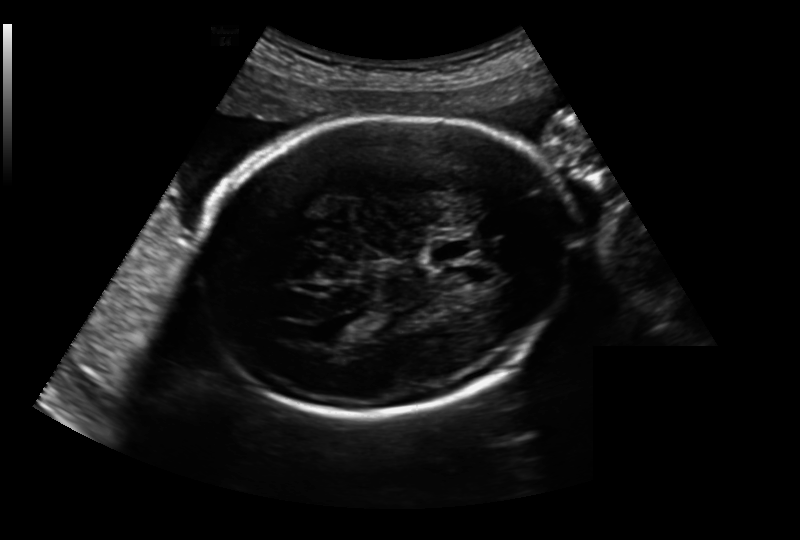
Fetal head ultrasound. Image width: 170.6 mm. Locate the fetal head and, if visible, the cavum septum pellucidum (CSP) and lateral ventricle (LV). Give bounding boxes as [x1,y1,x2,y2].

Head: [193,117,576,413]
CSP: [425,232,479,269]
Lateral ventricle: [323,317,366,344]